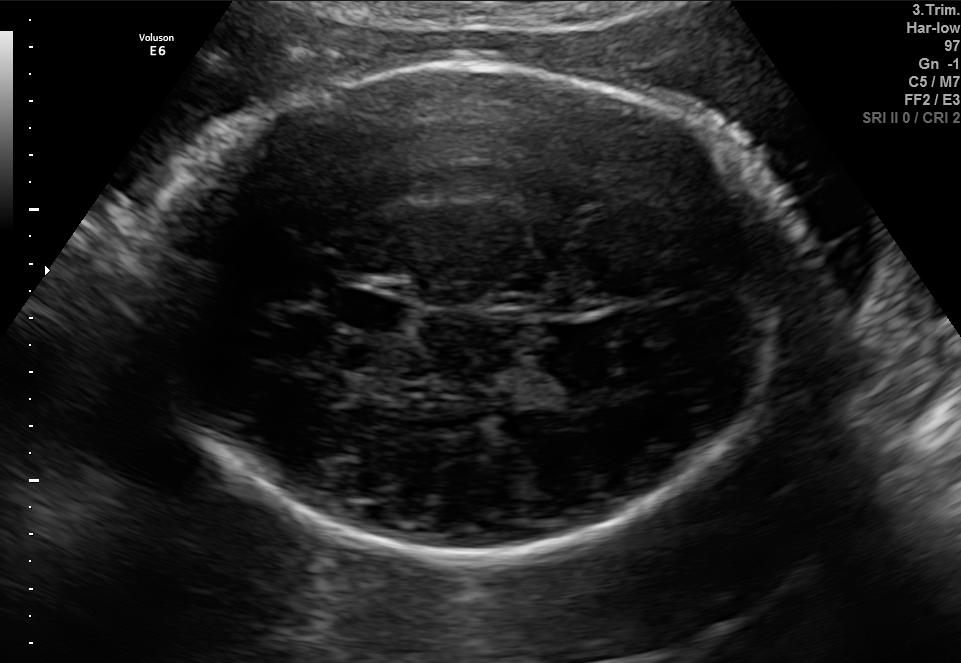
Fetal brain, trans-thalamic plane. Give [x1,y1,x2,y2] bounding boxes for each visible structure among: fetal head, CSP, LV.

Head: [145,60,788,559]
CSP: [331,284,405,337]